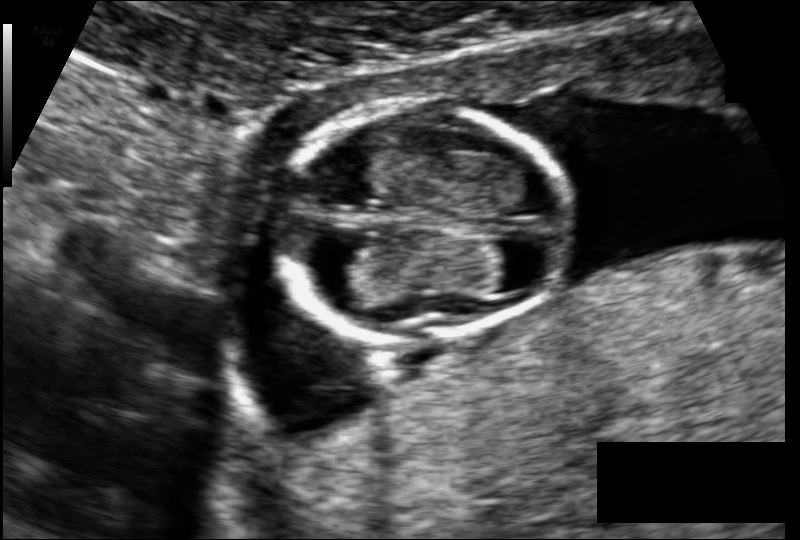
Fetal head ultrasound. Image width: 78.5 mm. Locate the fetal head.

Head: [275,105,576,337]